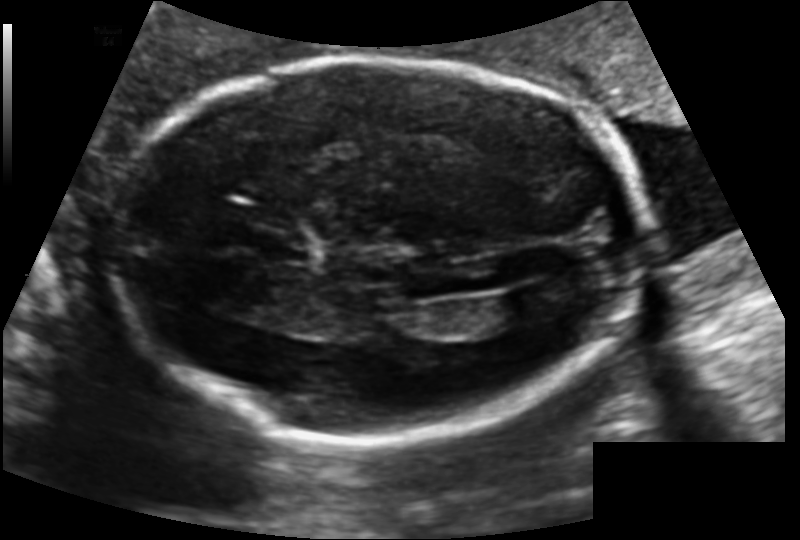
In this fetal head ultrasound, give the bounding box of the lateral ventricle. Image width: 105.0 mm.

[494,279,565,328]